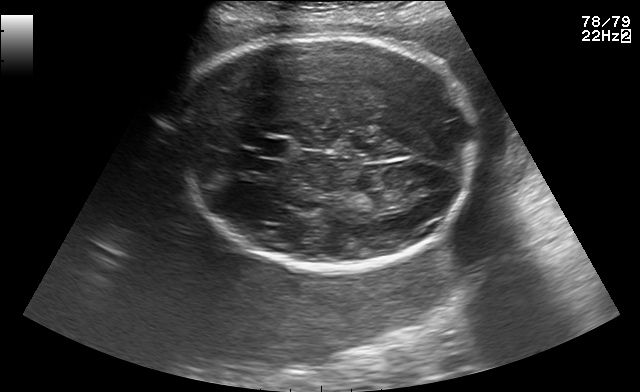
Fetal brain, trans-thalamic plane. Where is the fetal head?

Head bounding box: [173,33,481,271]